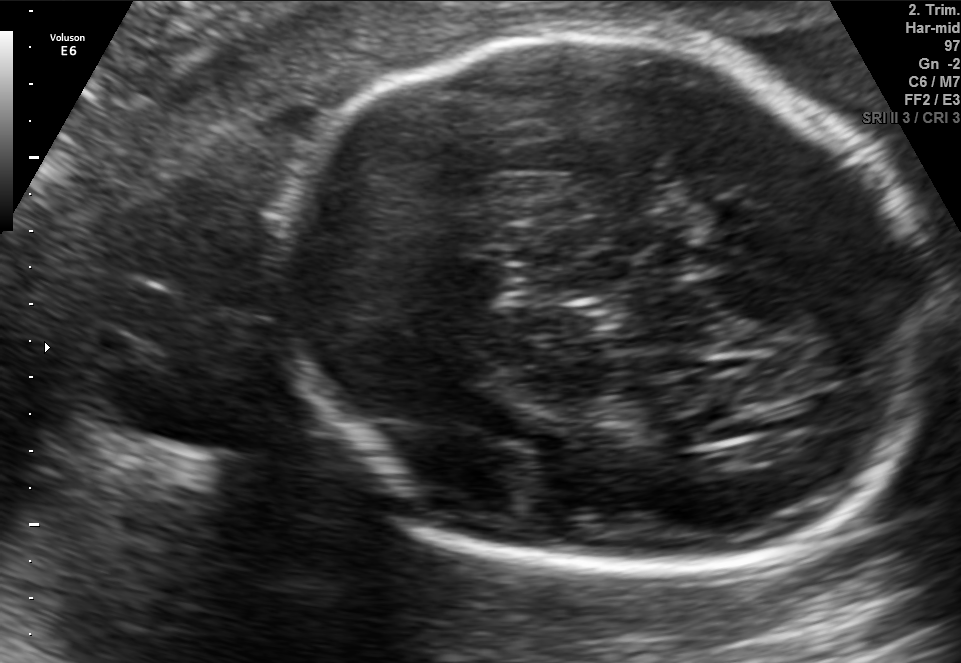
Fetal brain, trans-thalamic plane. Where is the fetal head?

Head bounding box: [280,34,934,581]